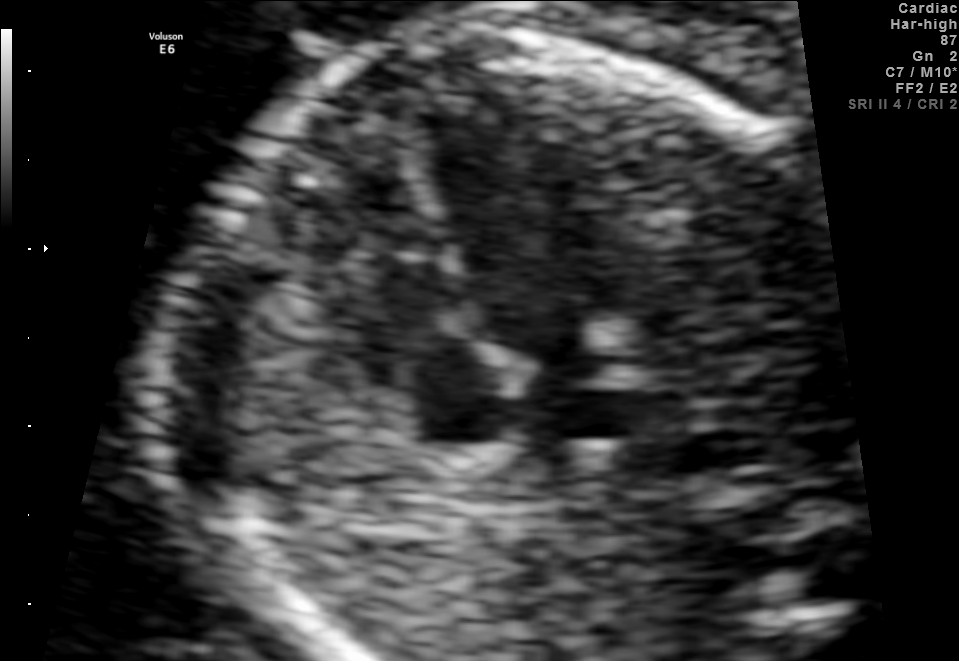
Identify the standard plane in this ultrasound image: fetal abdomen, fetal brain, fetal femur, fetal thorax, maternal cervix, or other. If it's fetal brain and one of the three standard brain planes (trans-thalamic, trans-cerebellum, trans-ventricular), name which.

Fetal thorax